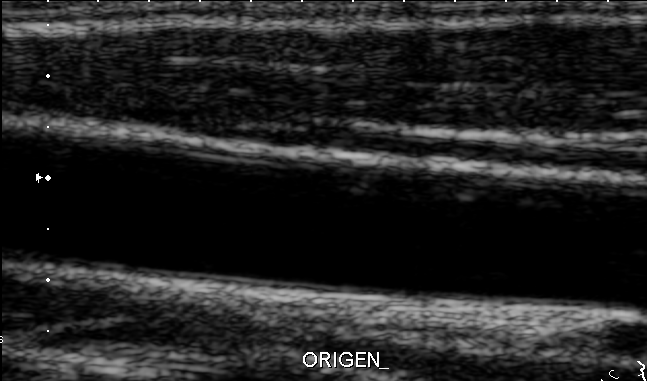
Which standard ultrasound plane is shown: fetal abdomen, fetal brain, fetal femur, fetal thorax, maternal cervix, or other? If it's fetal brain and one of the three standard brain planes (trans-thalamic, trans-cerebellum, trans-ventricular), name which.

Other